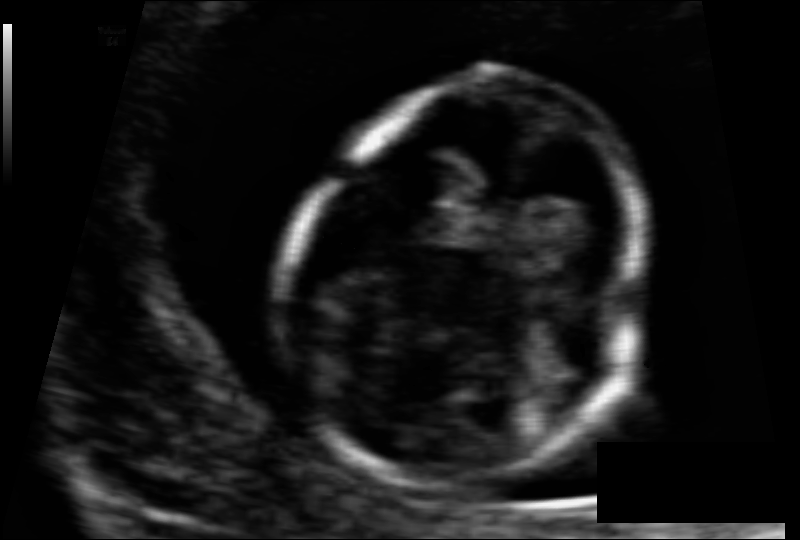
Measure the fetal head circumference shown in this ultrasound image. Image width: 50.2 mm.

Head circumference: 78.1 mm.